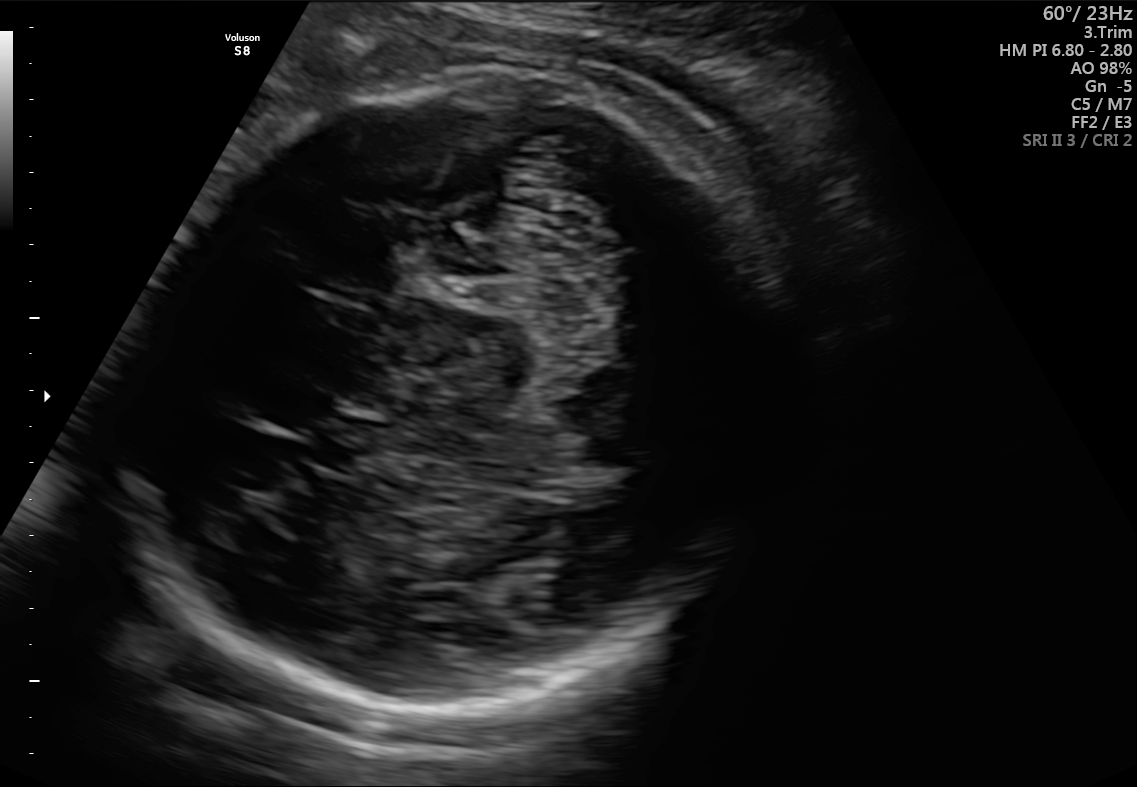
Fetal brain, trans-cerebellum plane. Where is the fetal head?

Head bounding box: [138,73,758,707]